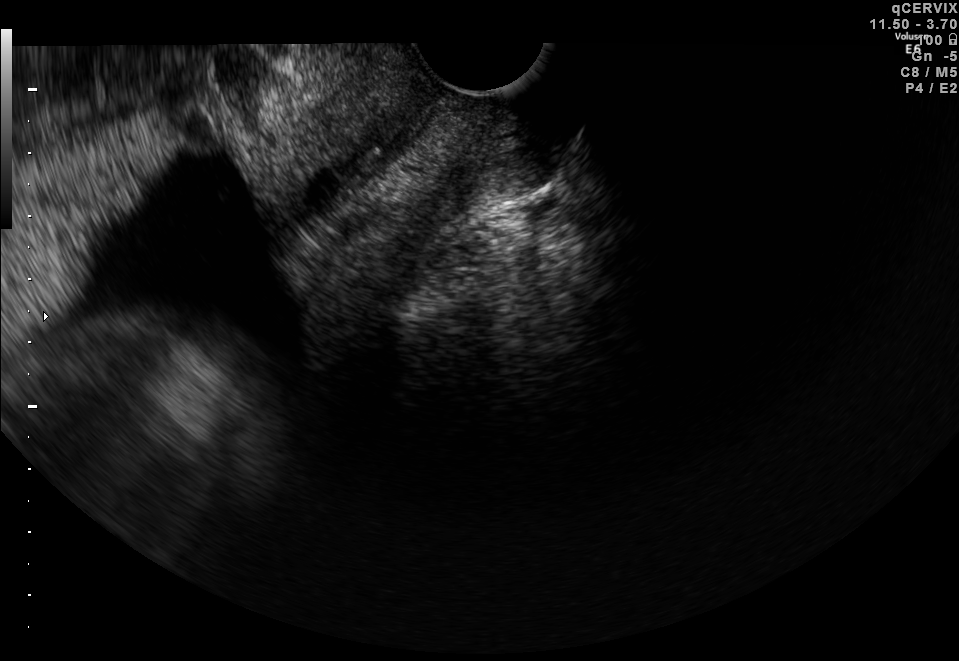
This is a 2D ultrasound frame. Does it show fetal abdomen, fetal brain, fetal femur, fetal thorax, maternal cervix, or other? If it's fetal brain and one of the three standard brain planes (trans-thalamic, trans-cerebellum, trans-ventricular), name which.

Maternal cervix